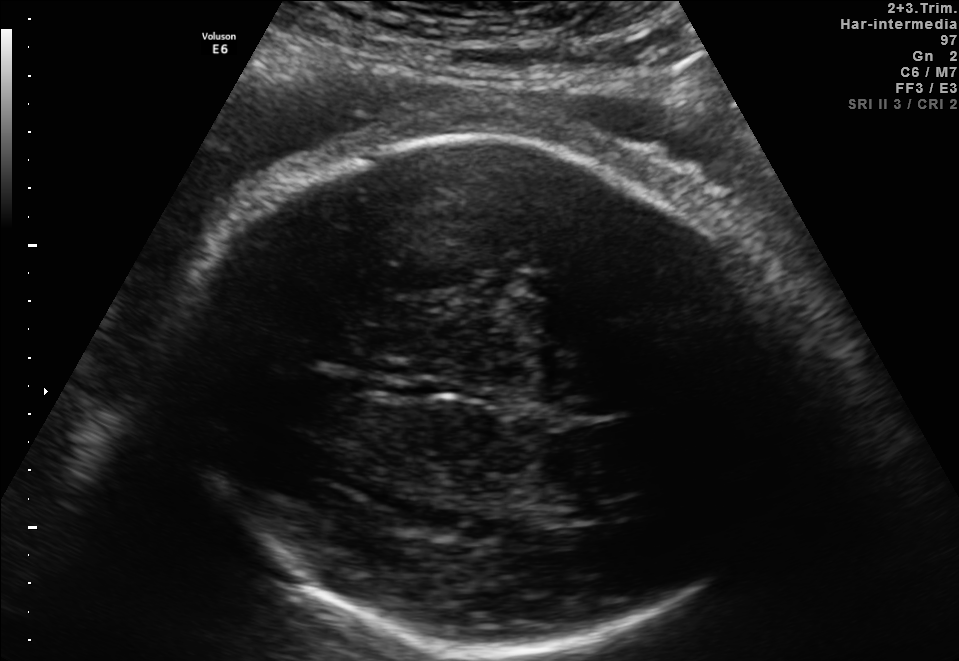
In this fetal brain, trans-thalamic plane, give the bounding box of the fetal head.

[178,136,791,651]